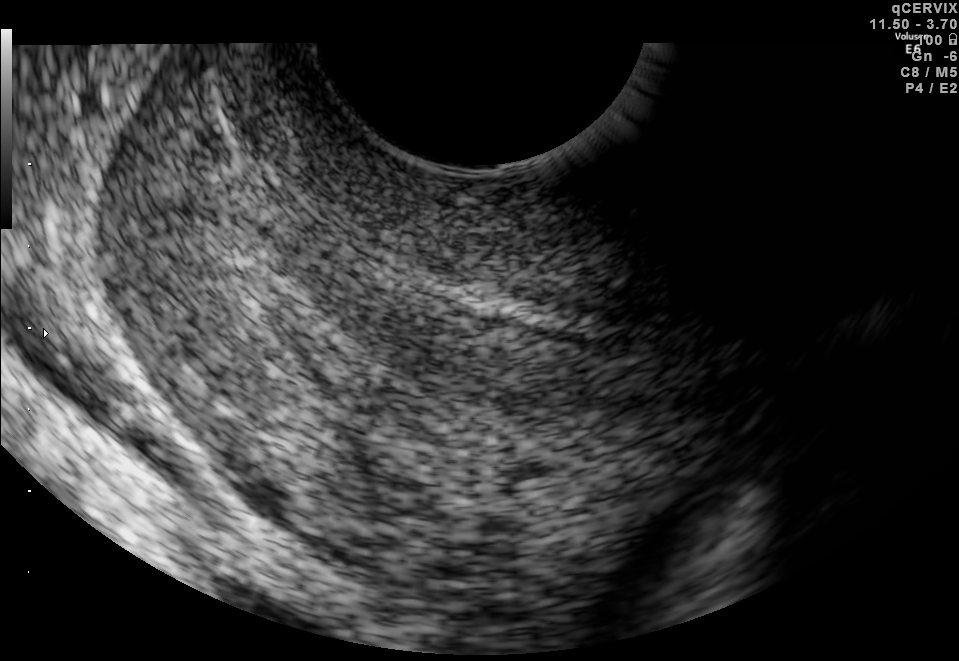
This is a 2D ultrasound frame. Does it show fetal abdomen, fetal brain, fetal femur, fetal thorax, maternal cervix, or other? If it's fetal brain and one of the three standard brain planes (trans-thalamic, trans-cerebellum, trans-ventricular), name which.

Maternal cervix